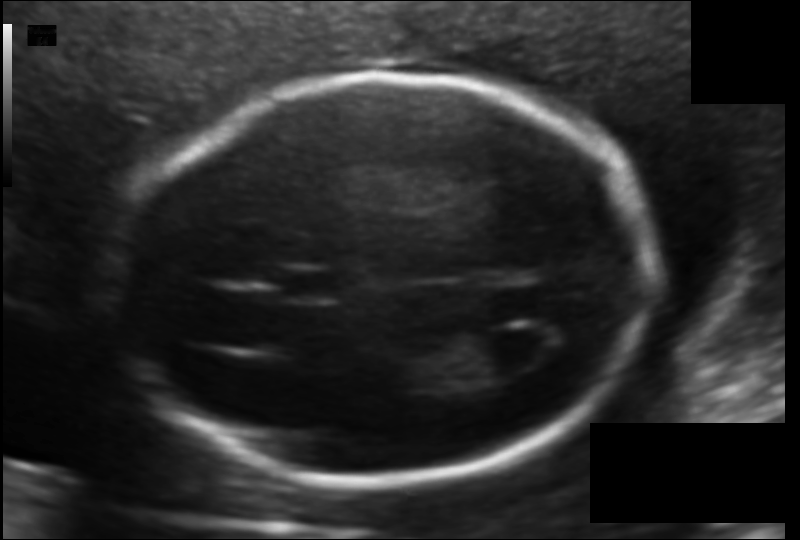
In this fetal head ultrasound, give the bounding box of the lateral ventricle. Image width: 93.0 mm.

[456,314,551,387]